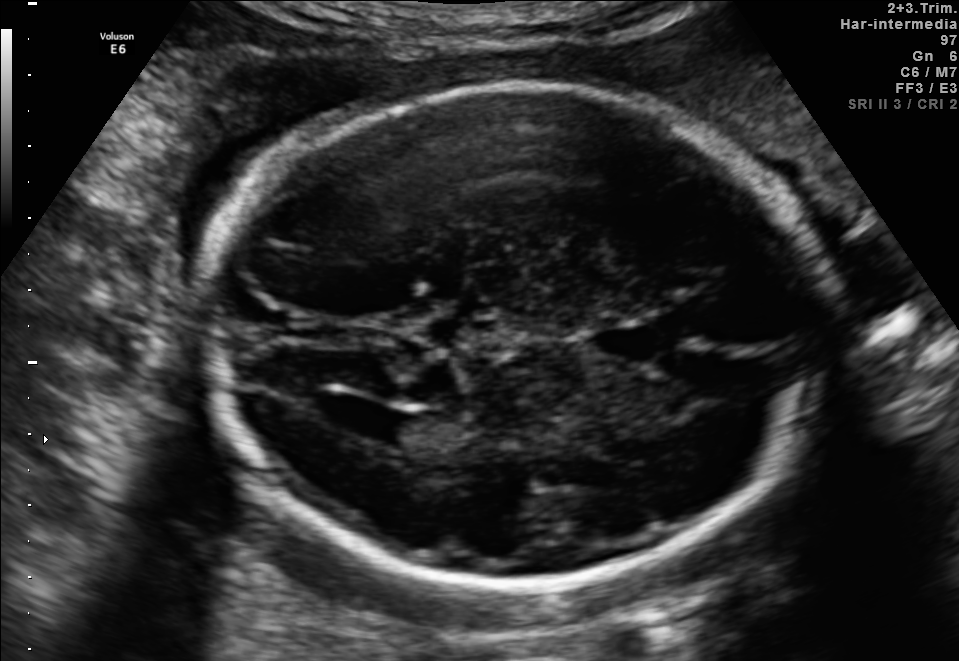
Fetal brain, trans-ventricular plane. Locate the fetal head.

Head: [196,79,845,592]